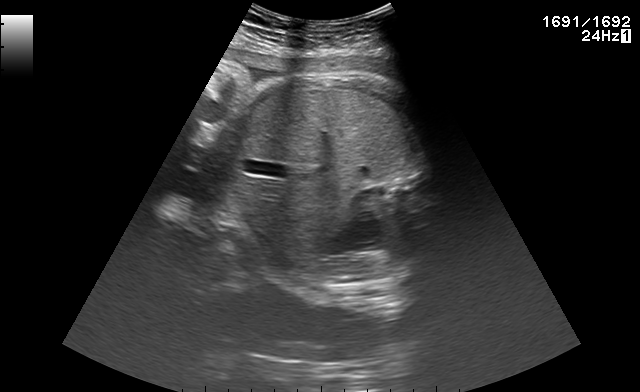
This is a 2D ultrasound frame. Does it show fetal abdomen, fetal brain, fetal femur, fetal thorax, maternal cervix, or other? If it's fetal brain and one of the three standard brain planes (trans-thalamic, trans-cerebellum, trans-ventricular), name which.

Fetal abdomen